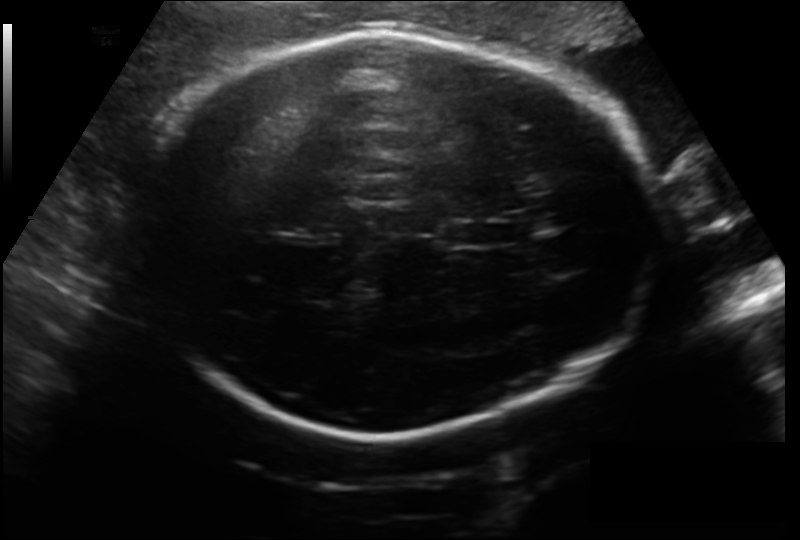
What is the fetal head circumference? Image width is 158.8 mm.

290.8 mm